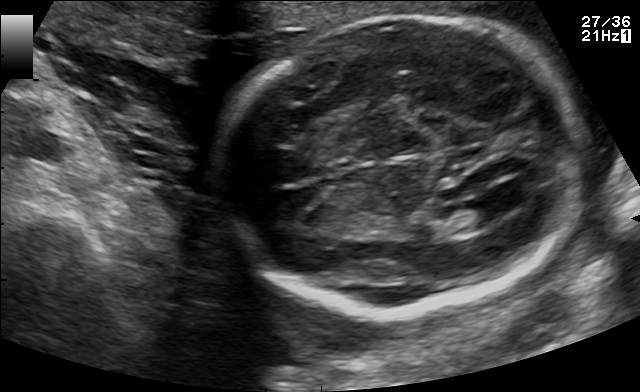
Fetal brain, trans-ventricular plane. Locate the fetal head and, if visible, the cavum septum pellucidum (CSP) and lateral ventricle (LV). Give bounding boxes as [x1,y1,x2,y2].

Head: [212,11,595,319]
CSP: [313,161,359,189]
Lateral ventricle: [467,183,524,224]